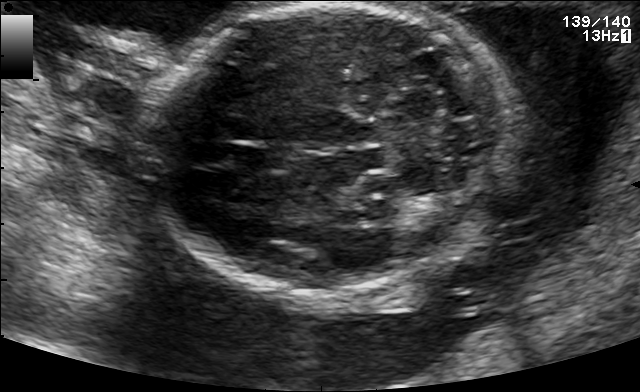
This is a 2D ultrasound frame. Does it show fetal abdomen, fetal brain, fetal femur, fetal thorax, maternal cervix, or other? If it's fetal brain and one of the three standard brain planes (trans-thalamic, trans-cerebellum, trans-ventricular), name which.

Fetal brain (trans-cerebellum plane)